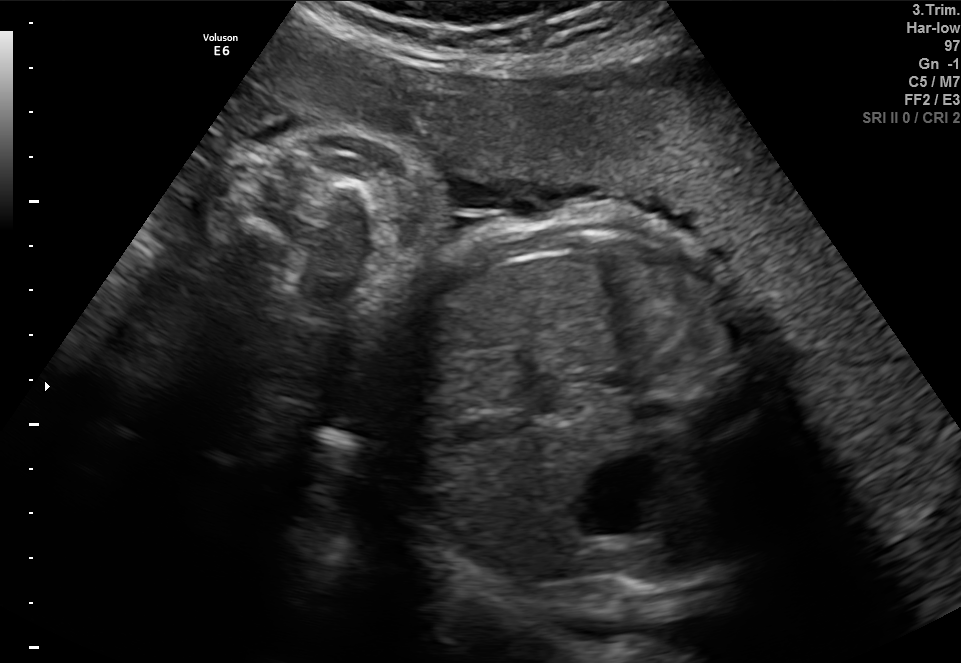
Classify this ultrasound image as one of these — fetal abdomen, fetal brain, fetal femur, fetal thorax, maternal cervix, or other. If it's fetal brain and one of the three standard brain planes (trans-thalamic, trans-cerebellum, trans-ventricular), name which.

Fetal abdomen